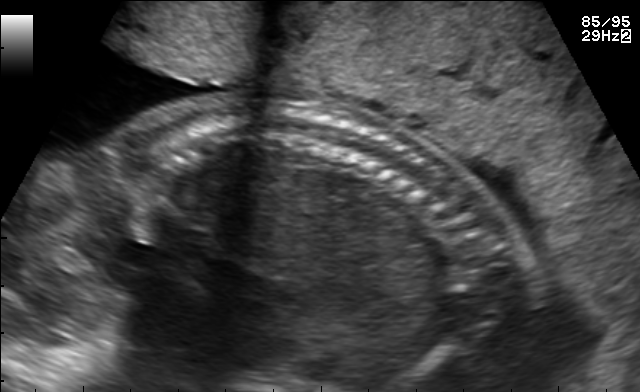
Which standard ultrasound plane is shown: fetal abdomen, fetal brain, fetal femur, fetal thorax, maternal cervix, or other? If it's fetal brain and one of the three standard brain planes (trans-thalamic, trans-cerebellum, trans-ventricular), name which.

Other